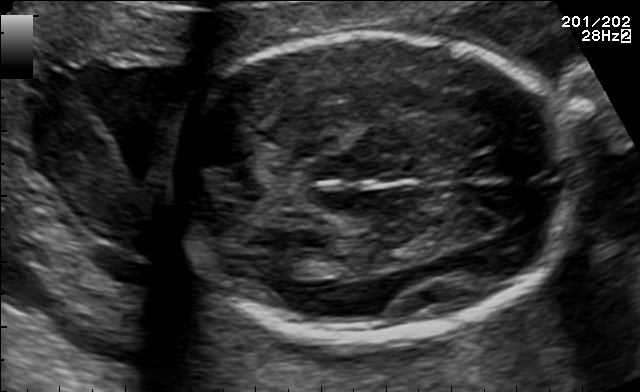
Fetal brain, trans-thalamic plane. Where is the fetal head?

Head bounding box: [163,34,575,338]